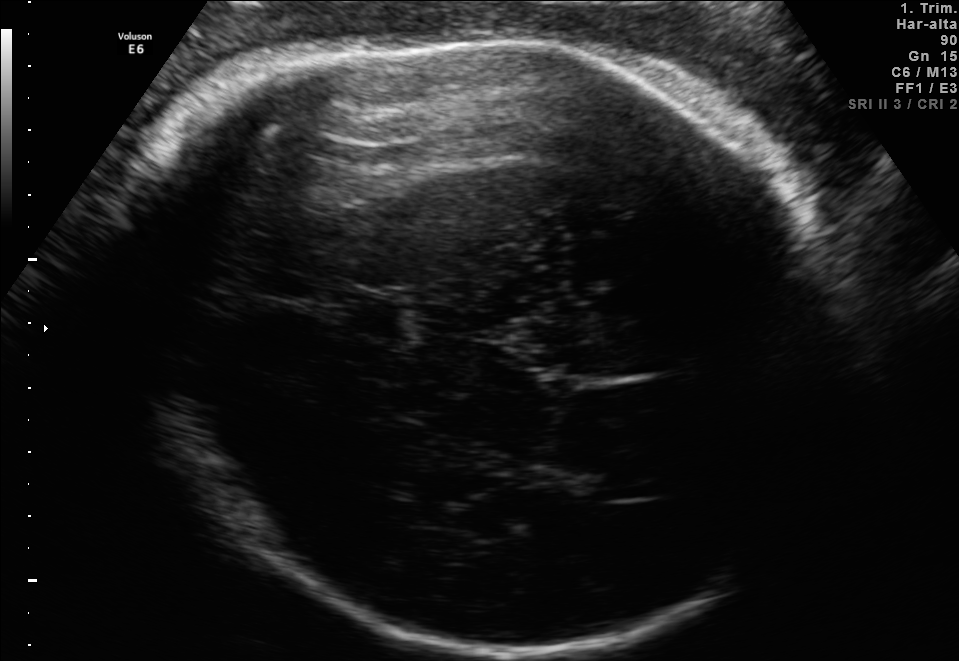
In this fetal brain, trans-thalamic plane, give the bounding box of the cavum septum pellucidum.

[335,290,404,339]